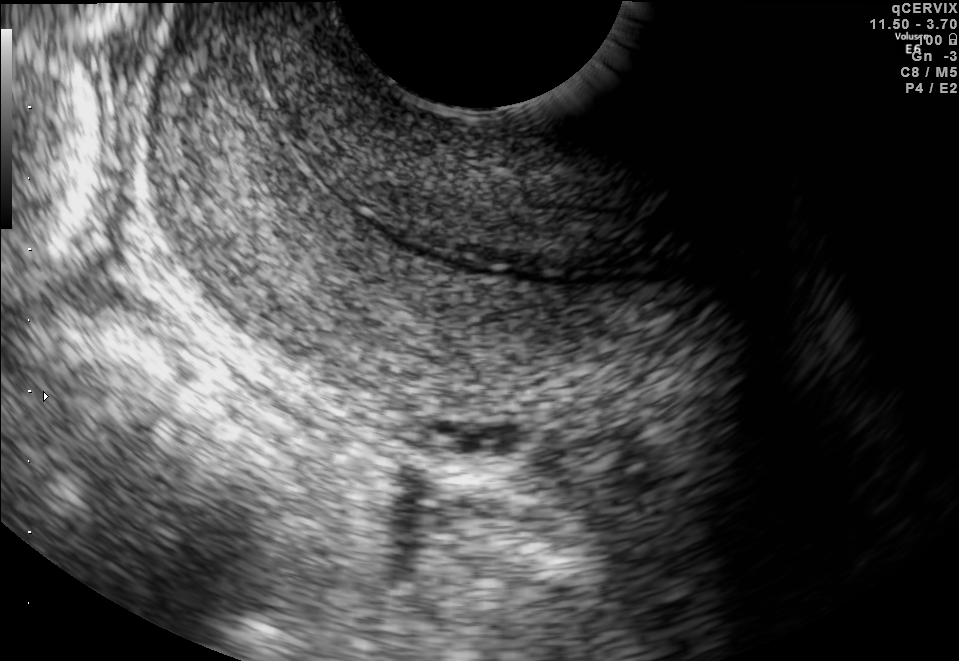
This is a 2D ultrasound frame. Does it show fetal abdomen, fetal brain, fetal femur, fetal thorax, maternal cervix, or other? If it's fetal brain and one of the three standard brain planes (trans-thalamic, trans-cerebellum, trans-ventricular), name which.

Maternal cervix